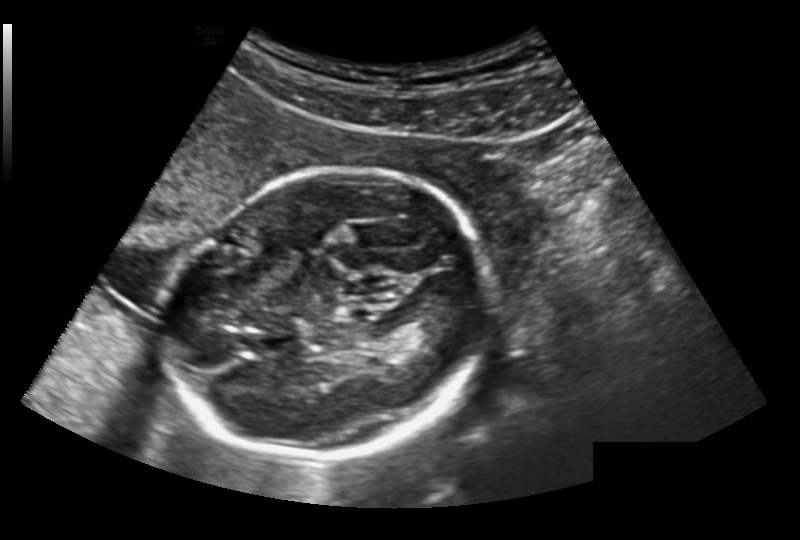
Fetal head ultrasound. Image width: 152.5 mm. Where is the fetal head?

Head bounding box: [174,167,485,462]